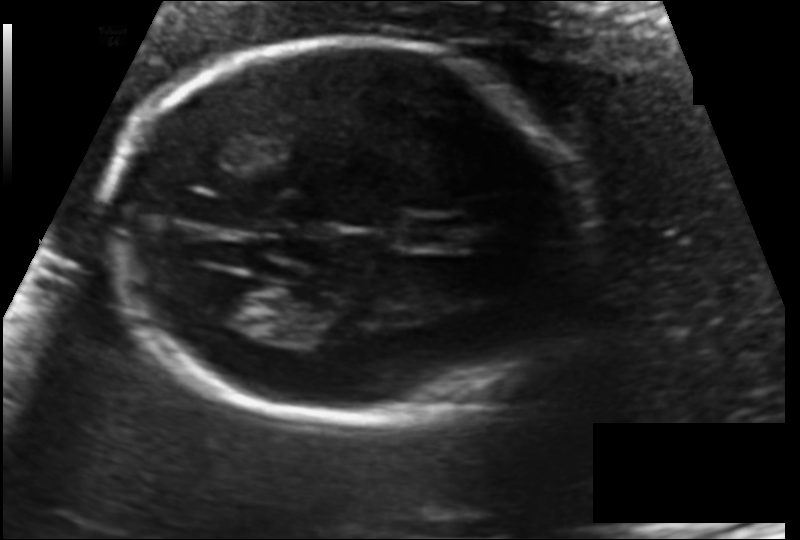
Fetal head ultrasound. Image width: 97.9 mm. Where is the cavum septum pellucidum?

CSP bounding box: [408,218,469,248]